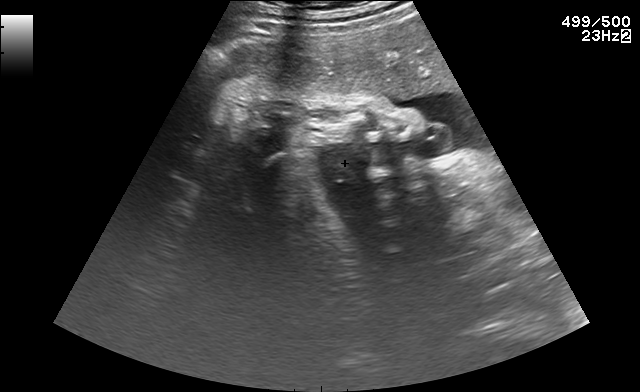
This is a 2D ultrasound frame. Does it show fetal abdomen, fetal brain, fetal femur, fetal thorax, maternal cervix, or other? If it's fetal brain and one of the three standard brain planes (trans-thalamic, trans-cerebellum, trans-ventricular), name which.

Other